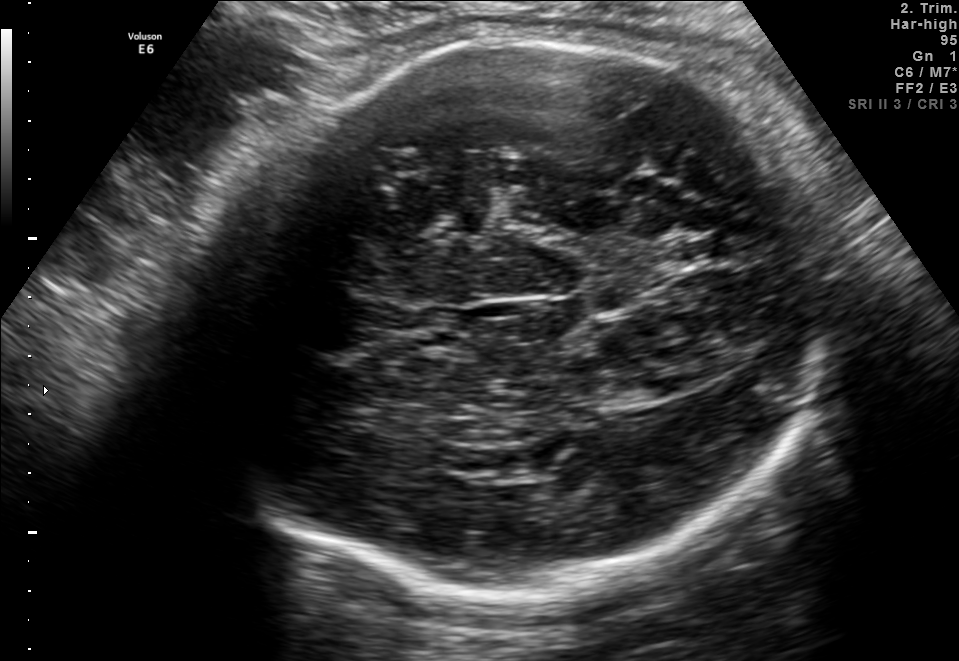
Classify this ultrasound image as one of these — fetal abdomen, fetal brain, fetal femur, fetal thorax, maternal cervix, or other. If it's fetal brain and one of the three standard brain planes (trans-thalamic, trans-cerebellum, trans-ventricular), name which.

Fetal brain (trans-thalamic plane)